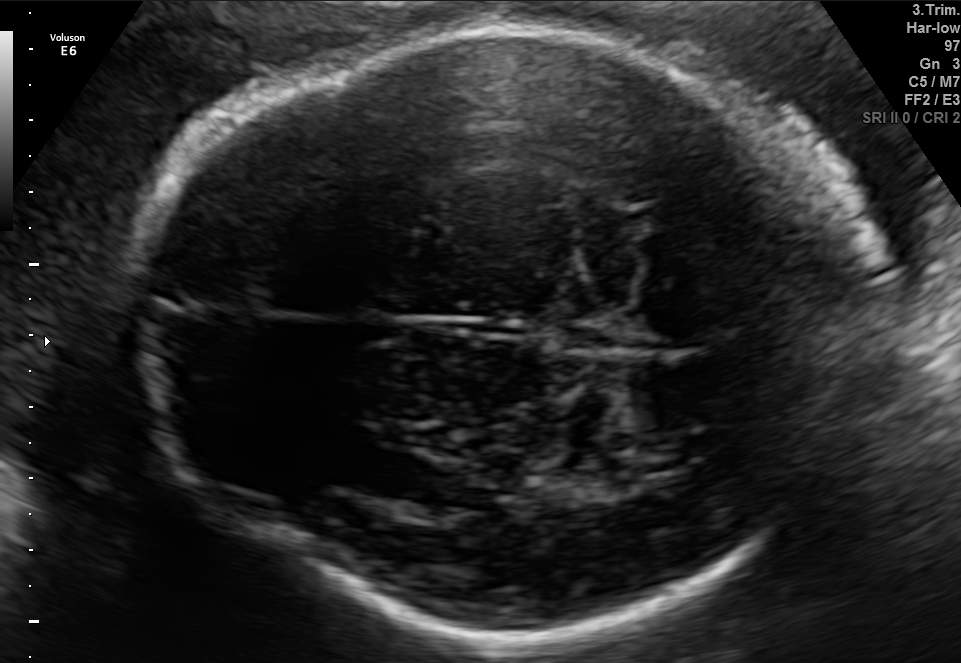
In this fetal brain, trans-ventricular plane, give the bounding box of the fetal head.

[136,32,883,641]